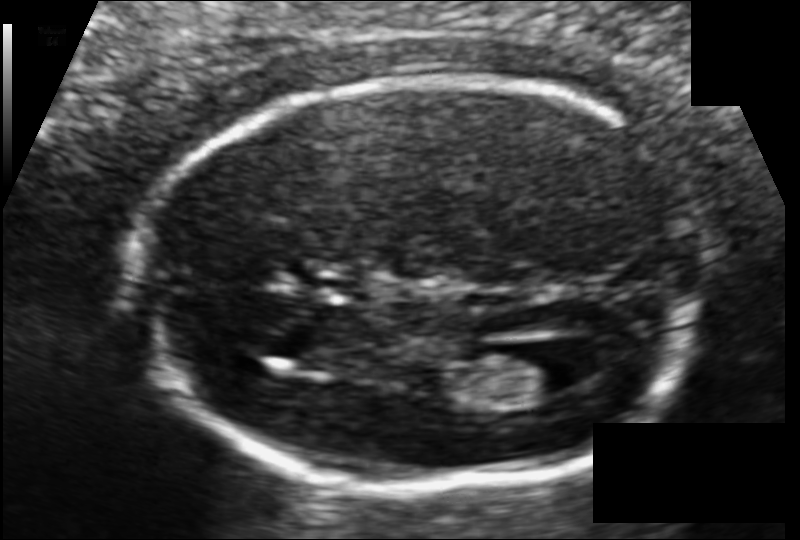
Estimate the fetal head circumference from this 2D ultrasound. Image width: 83.6 mm.

Head circumference: 163.9 mm.